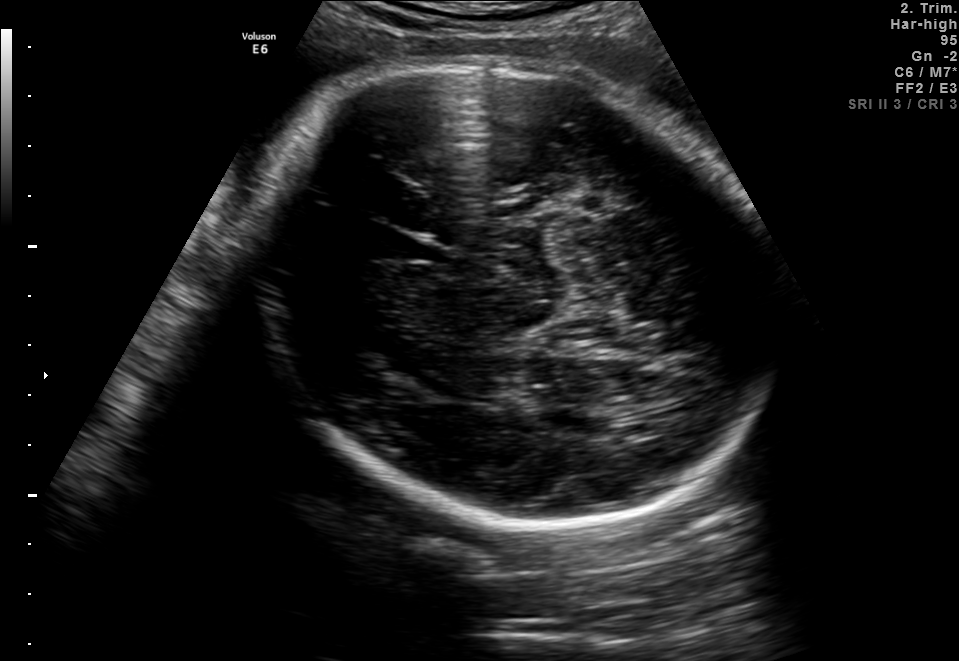
Fetal brain, trans-thalamic plane. Locate the fetal head.

Head: [240,57,771,530]